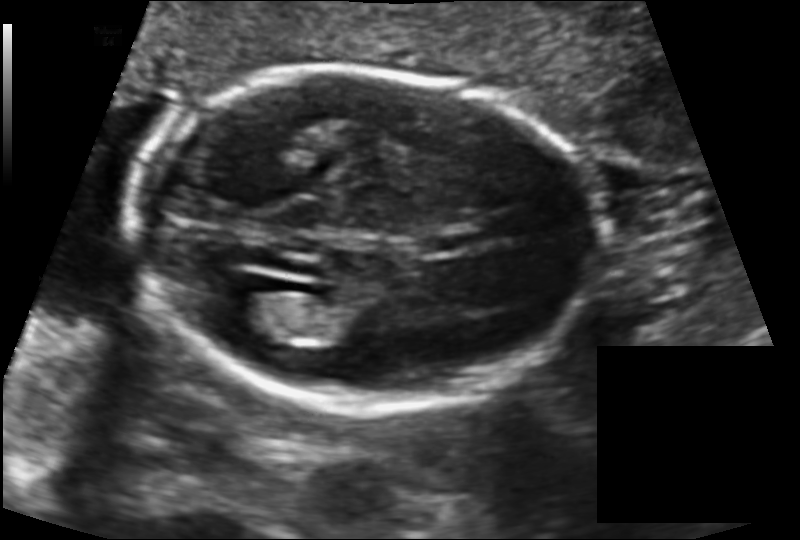
Fetal head ultrasound. Image width: 105.0 mm. Give [x1,y1,x2,y2] bounding boxes for each visible structure among: fetal head, CSP, LV.

Head: [133,73,604,410]
CSP: [417,229,474,258]
Lateral ventricle: [220,294,293,340]